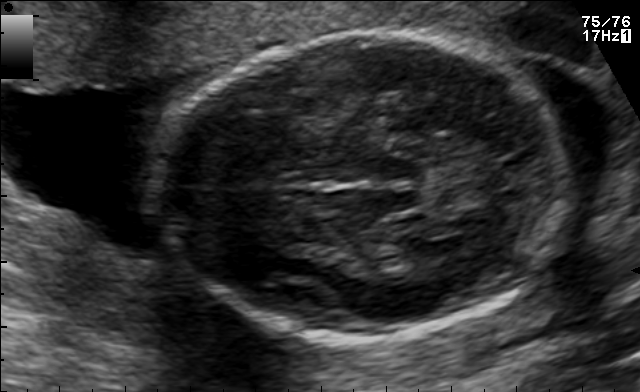
In this fetal brain, trans-thalamic plane, give the bounding box of the fetal head.

[155,31,567,339]